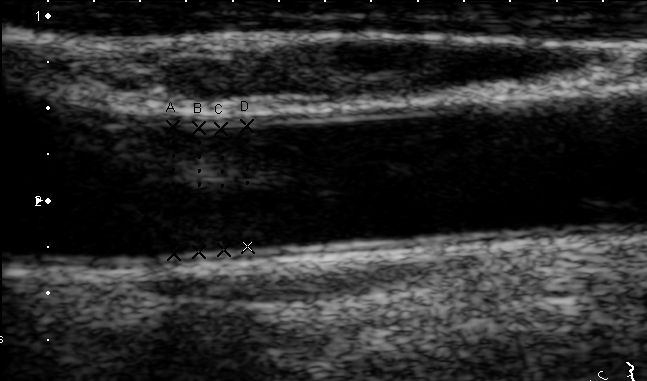
Which standard ultrasound plane is shown: fetal abdomen, fetal brain, fetal femur, fetal thorax, maternal cervix, or other? If it's fetal brain and one of the three standard brain planes (trans-thalamic, trans-cerebellum, trans-ventricular), name which.

Other